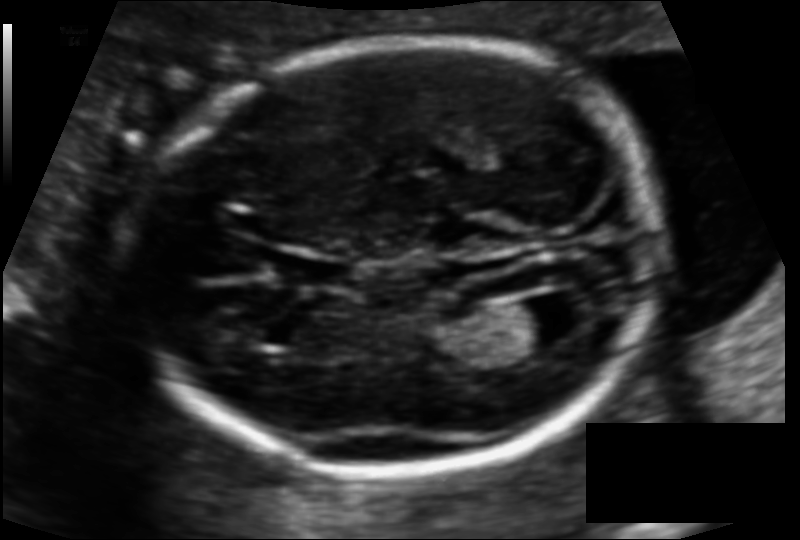
From this fetal ultrasound, estimate the head circumference (image width 88.1 mm).

Head circumference: 168.6 mm.